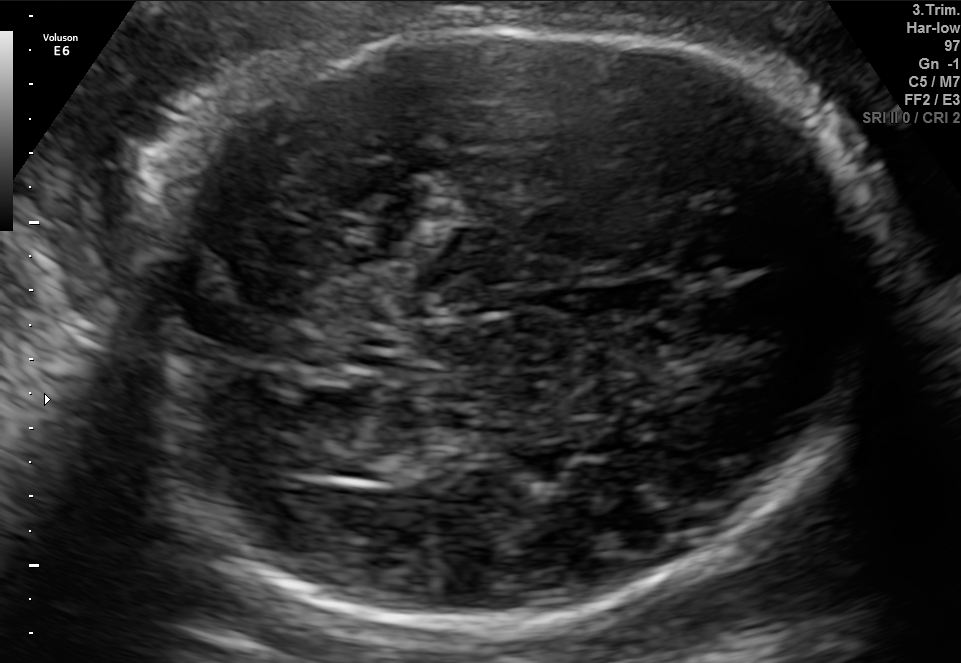
In this fetal brain, trans-thalamic plane, give the bounding box of the fetal head.

[146,24,879,631]